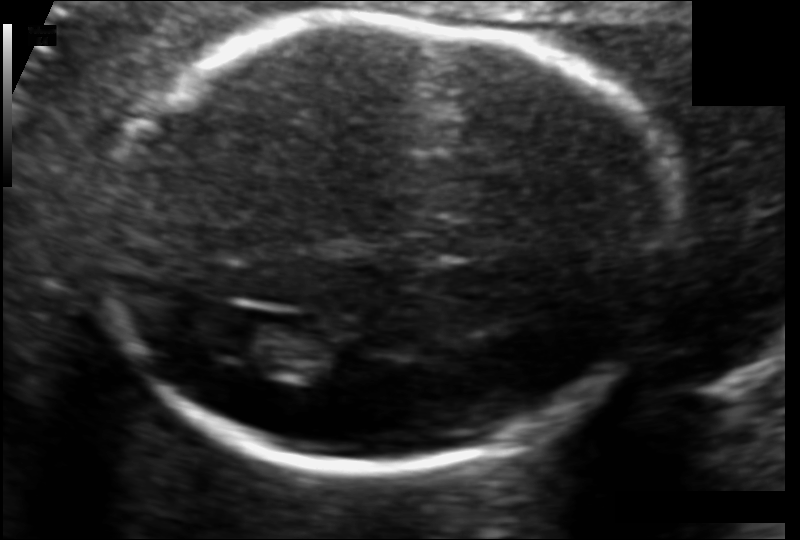
Fetal head ultrasound. Image width: 84.9 mm. Give [x1,y1,x2,y2] bounding boxes for each visible structure among: fetal head, CSP, LV.

Head: [100,16,667,470]
Lateral ventricle: [205,314,312,374]